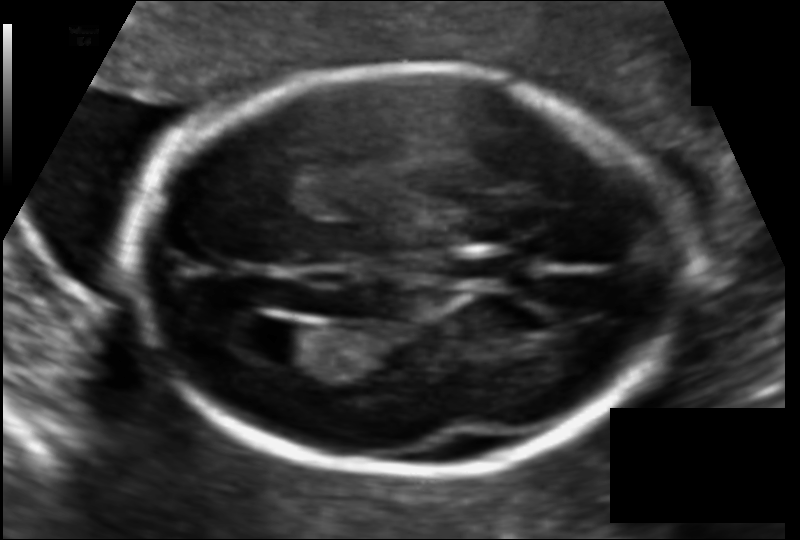
Fetal head ultrasound. Image width: 89.2 mm. Locate the fetal head and, if visible, the cavum septum pellucidum (CSP) and lateral ventricle (LV). Give bounding boxes as [x1,y1,x2,y2].

Head: [131,65,676,471]
CSP: [450,252,517,284]
Lateral ventricle: [248,316,323,371]